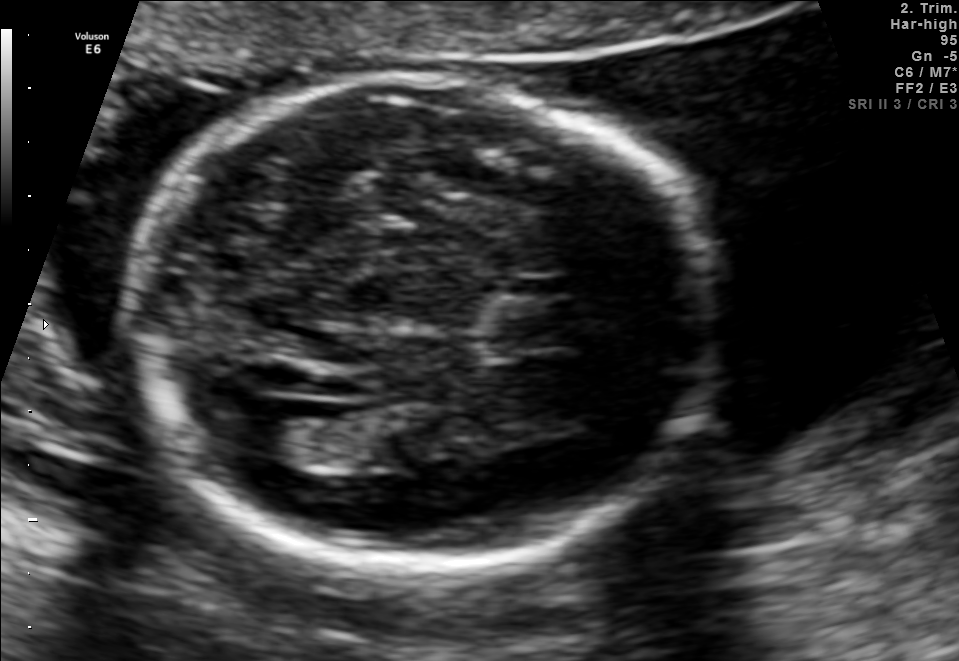
Fetal brain, trans-ventricular plane. Give [x1,y1,x2,y2] bounding boxes for each visible structure among: fetal head, CSP, LV.

Head: [117,80,724,579]
CSP: [470,297,583,352]
Lateral ventricle: [226,393,330,467]